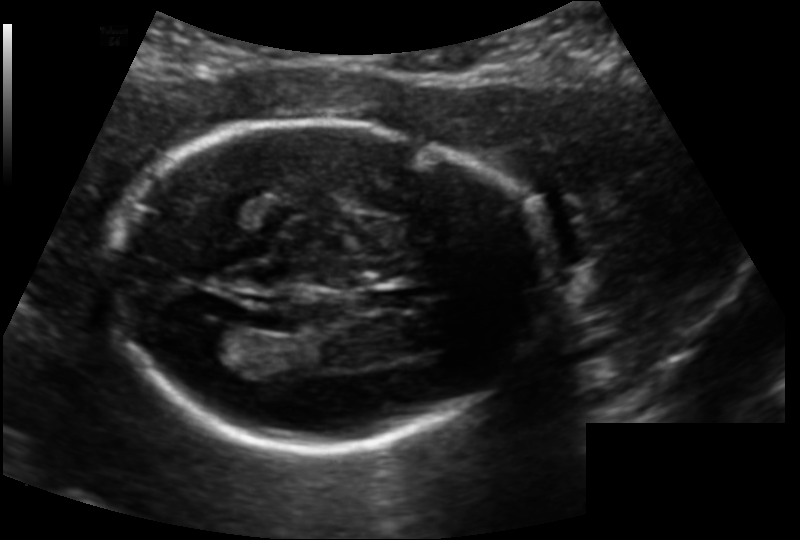
Estimate the fetal head circumference from this 2D ultrasound.

Head circumference: 175.4 mm (image width 111.5 mm).